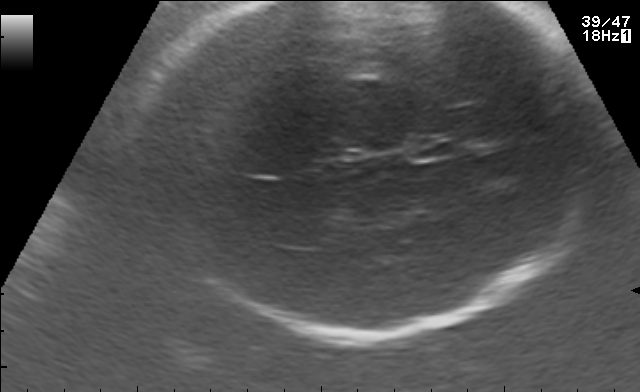
Fetal brain, trans-thalamic plane. Give [x1,y1,x2,y2] bounding boxes for each visible structure among: fetal head, CSP, LV.

Head: [121,2,602,330]
CSP: [405,132,457,162]